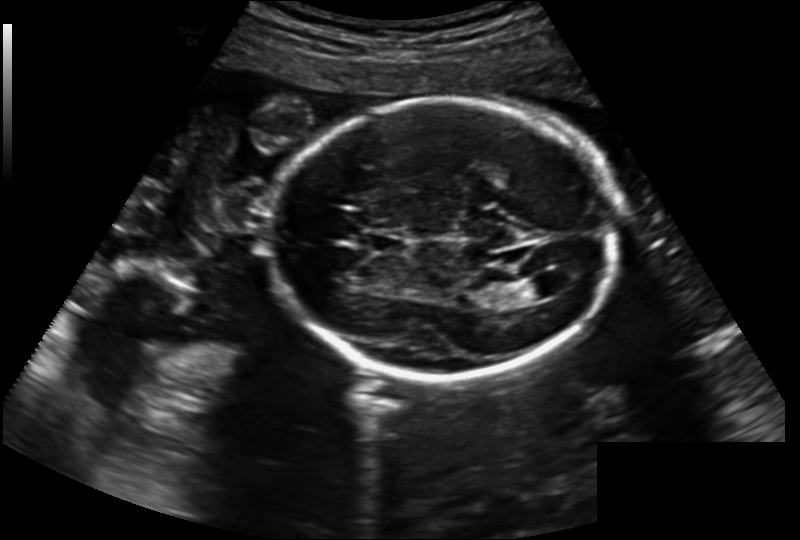
Fetal head ultrasound. Image width: 161.7 mm. Locate the fetal head.

Head: [267,100,618,378]